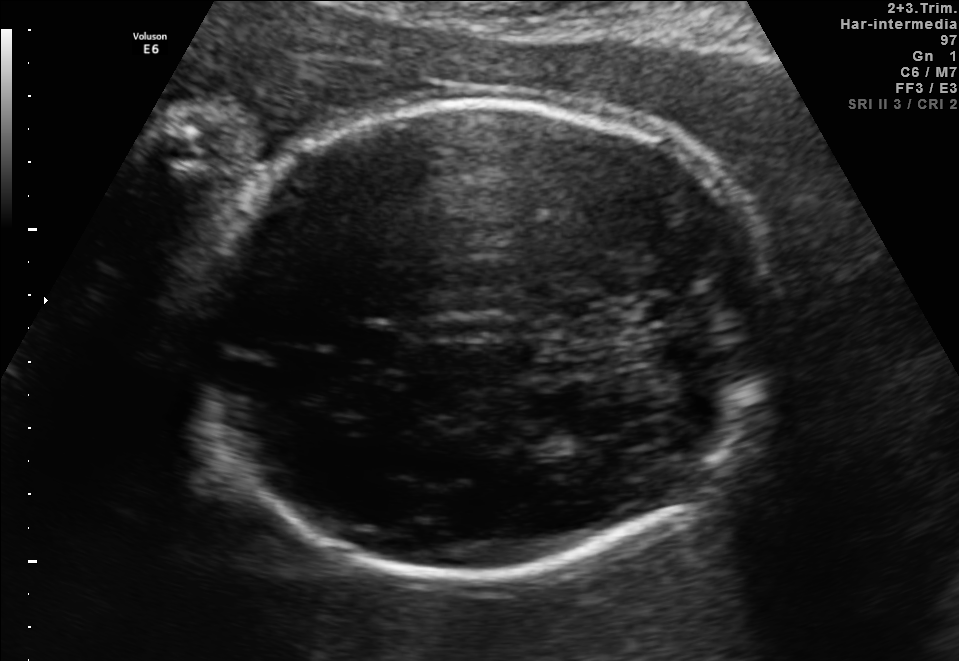
In this fetal brain, trans-thalamic plane, give bounding boxes for the head outline, cavum septum pellucidum (CSP), and lateral ventricle (LV), where visible.

Head: [187,100,776,583]
CSP: [340,325,401,357]